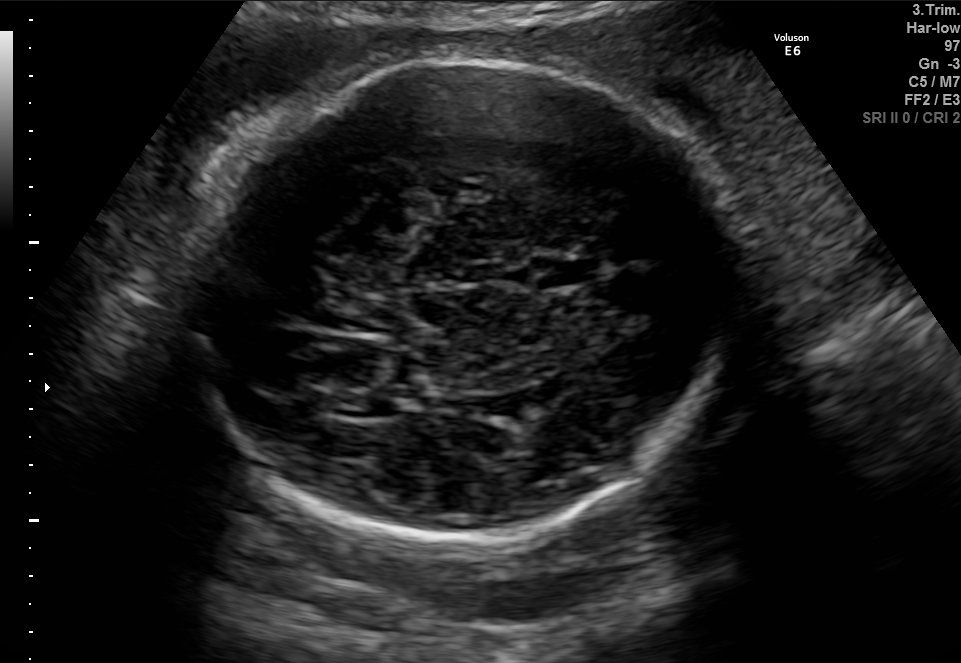
In this fetal brain, trans-thalamic plane, give the bounding box of the fetal head.

[181,57,746,548]